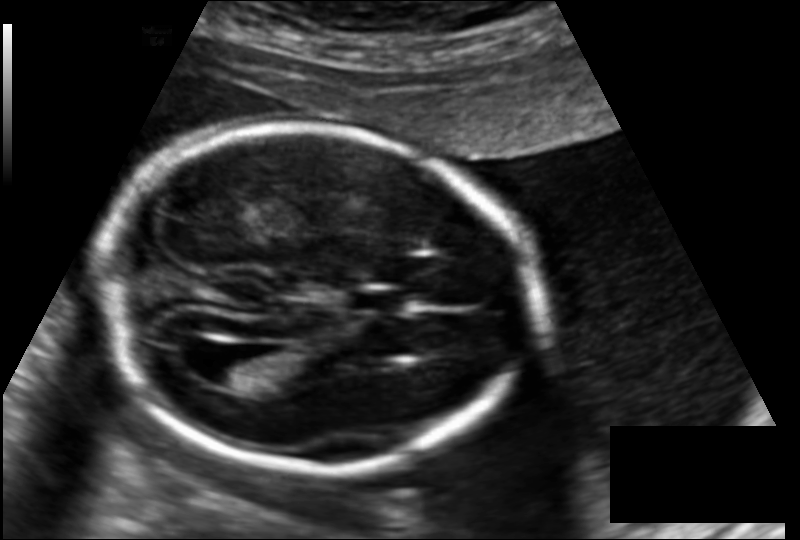
Fetal head ultrasound. Image width: 115.9 mm. Locate the fetal head and, if visible, the cavum septum pellucidum (CSP) and lateral ventricle (LV). Give bounding boxes as [x1,y1,x2,y2].

Head: [96,126,536,470]
CSP: [346,286,409,314]
Lateral ventricle: [199,342,264,394]